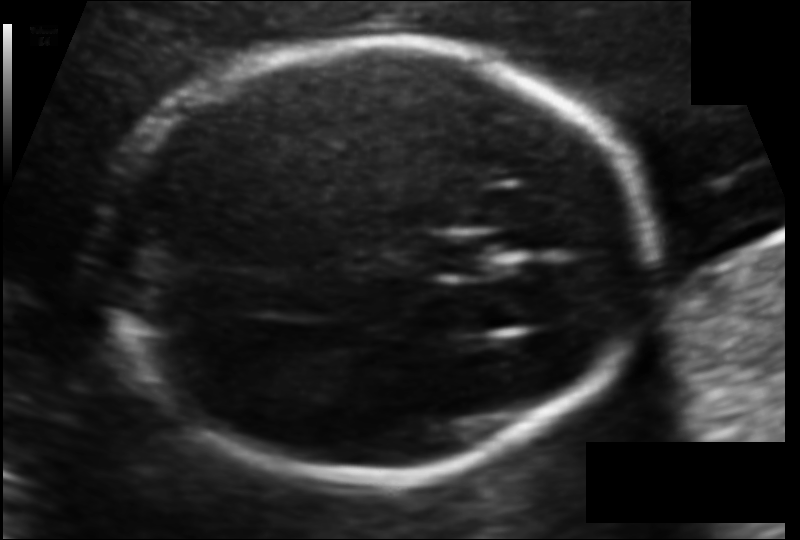
In this fetal head ultrasound, give the bounding box of the cavum septum pellucidum. Image width: 83.5 mm.

[429,235,497,278]